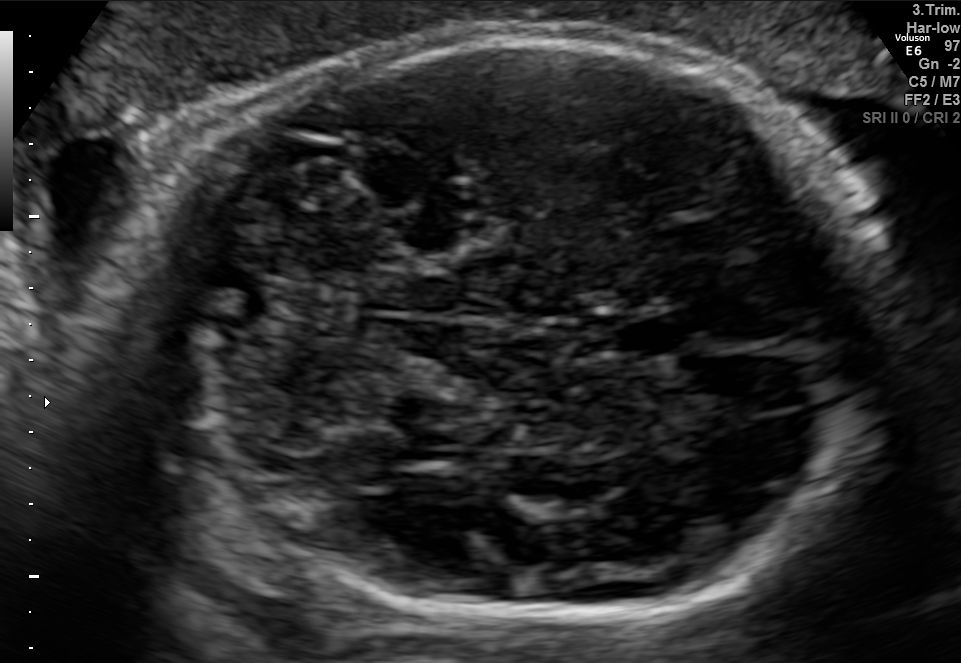
Fetal brain, trans-cerebellum plane. Where is the cavum septum pellucidum?

CSP bounding box: [604,303,701,370]